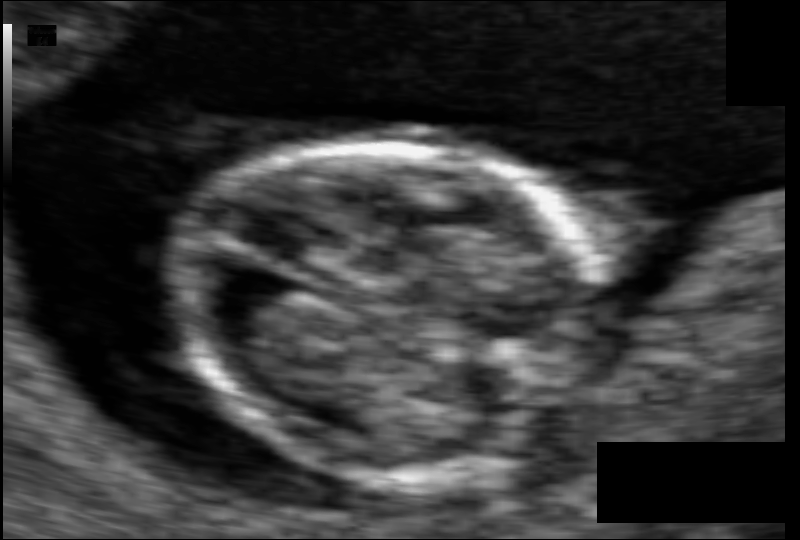
From this fetal ultrasound, estimate the head circumference (image width 43.6 mm).

Head circumference: 68.4 mm.